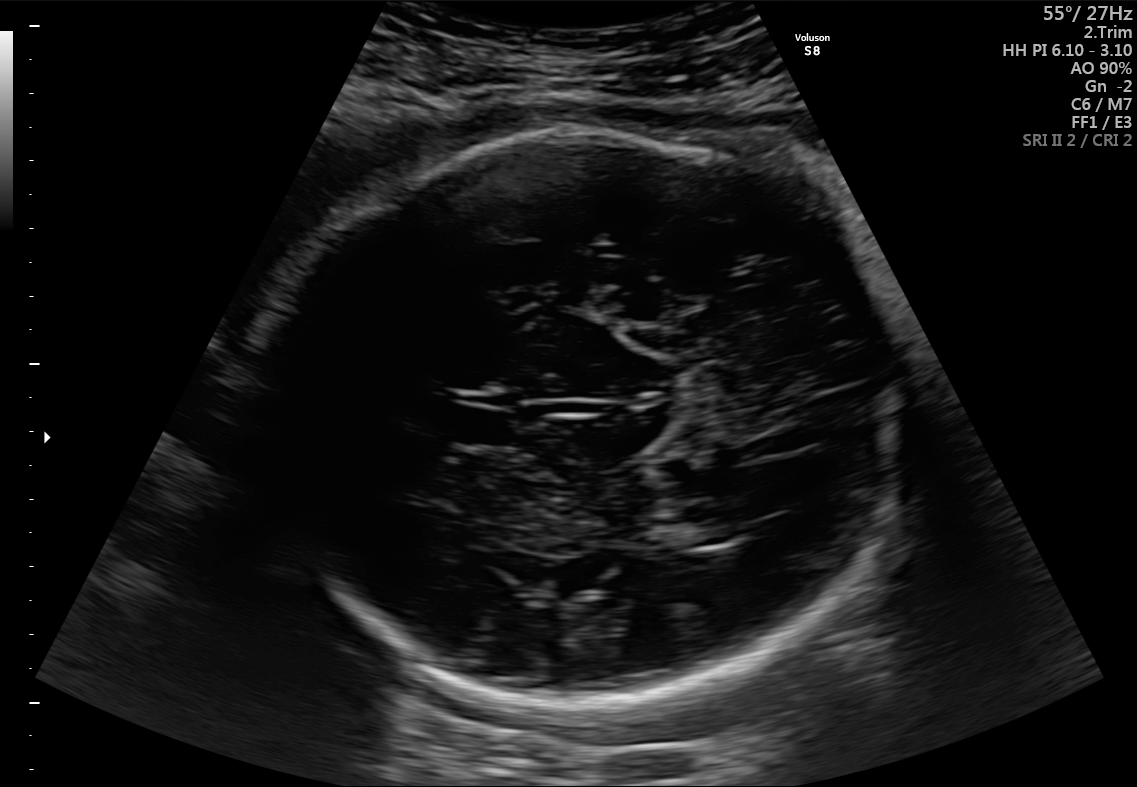
Fetal brain, trans-thalamic plane. Give [x1,y1,x2,y2] bounding boxes for each visible structure among: fetal head, CSP, LV.

Head: [255,135,911,712]
CSP: [446,403,515,446]
Lateral ventricle: [652,510,740,552]